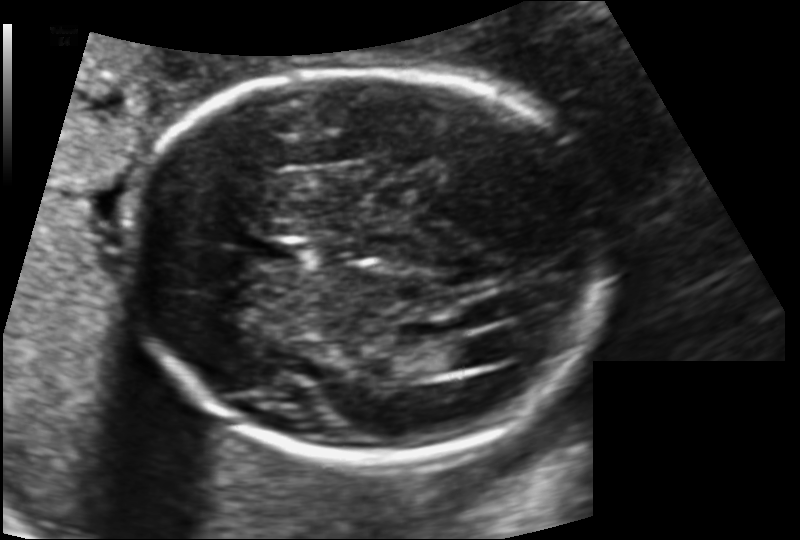
Fetal head ultrasound. Image width: 107.8 mm. Locate the cavum septum pellucidum.

CSP: [254,237,312,266]